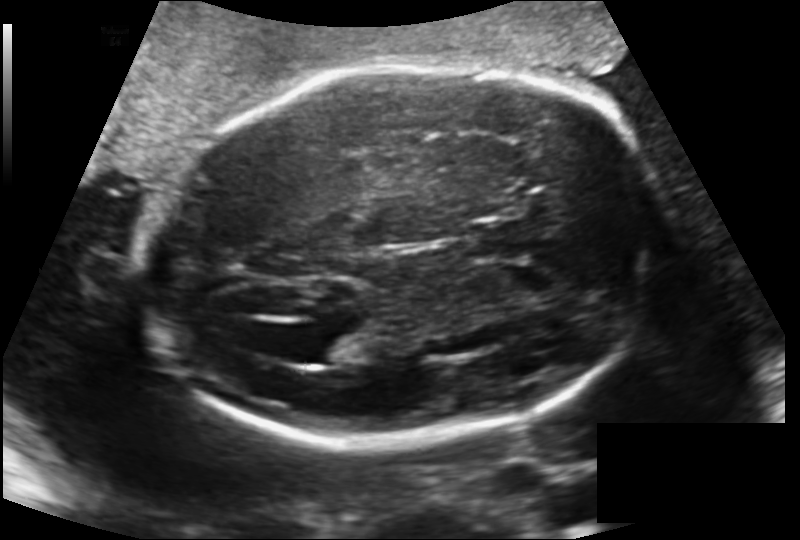
Fetal head ultrasound. Image width: 136.0 mm. Locate the fetal head and, if visible, the cavum septum pellucidum (CSP) and lateral ventricle (LV). Give bounding boxes as [x1,y1,x2,y2].

Head: [142,63,668,444]
CSP: [467,216,534,262]
Lateral ventricle: [308,330,361,367]